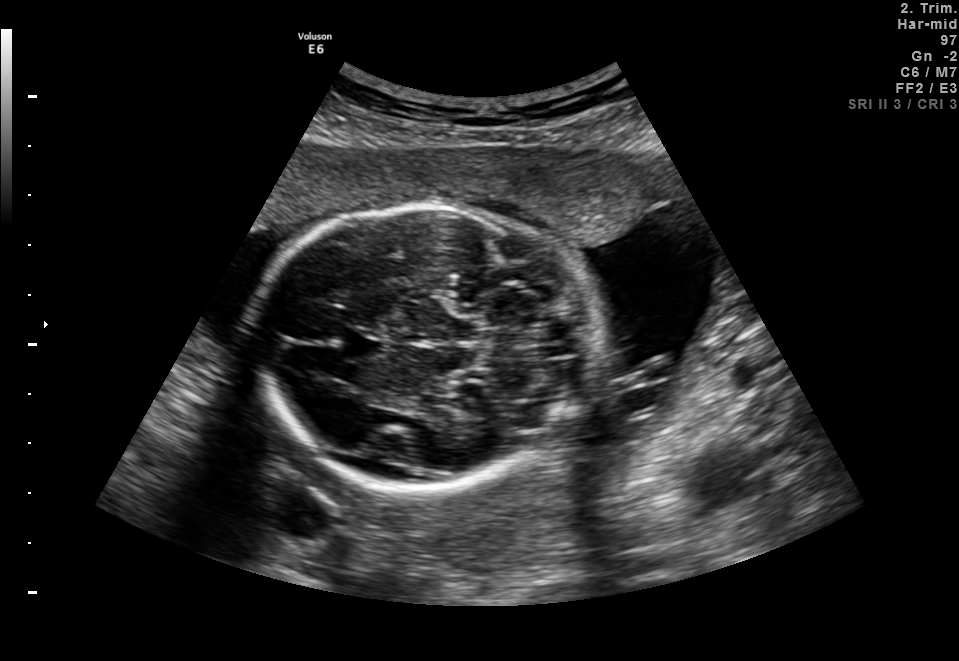
In this fetal brain, trans-cerebellum plane, give the bounding box of the cavum septum pellucidum.

[341,327,383,359]